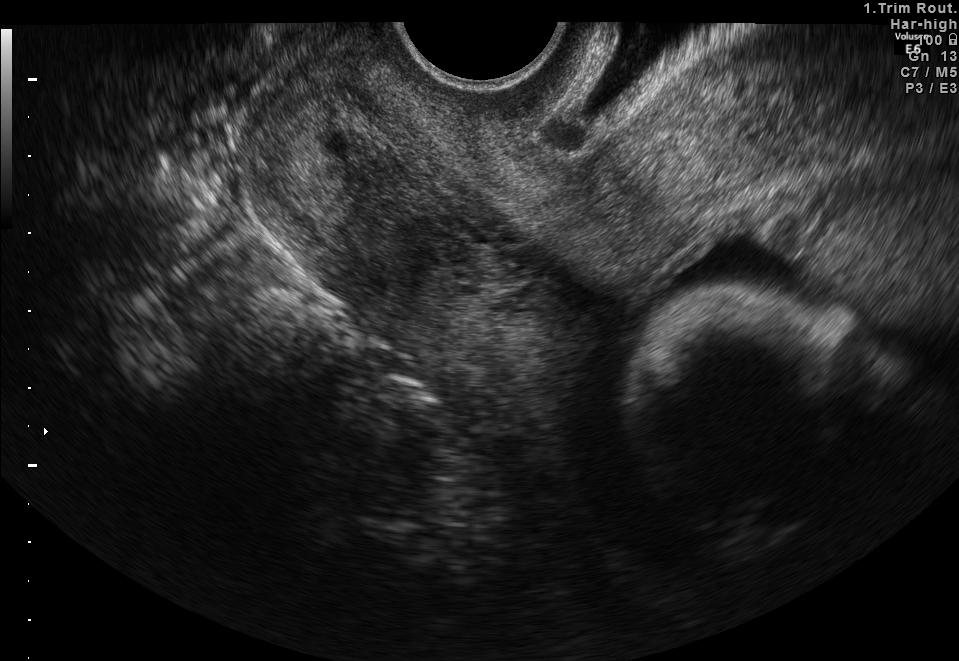
This is a 2D ultrasound frame. Does it show fetal abdomen, fetal brain, fetal femur, fetal thorax, maternal cervix, or other? If it's fetal brain and one of the three standard brain planes (trans-thalamic, trans-cerebellum, trans-ventricular), name which.

Maternal cervix